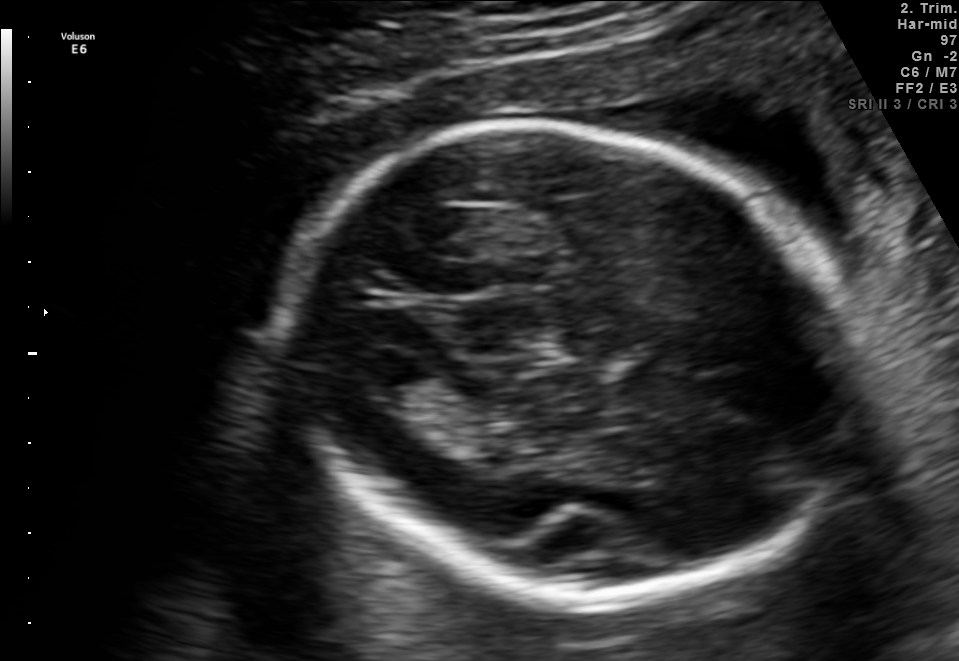
Fetal brain, trans-thalamic plane. Locate the lateral ventricle.

Lateral ventricle: [345,324,437,414]